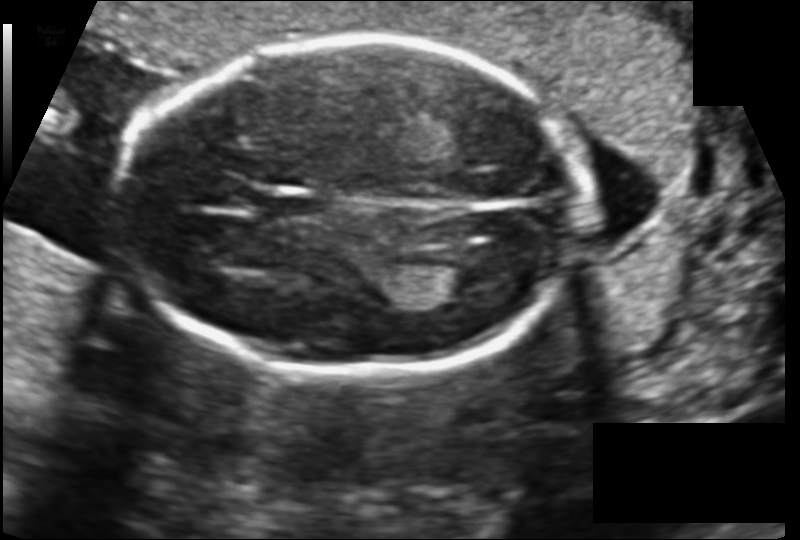
In this fetal head ultrasound, give the bounding box of the cavum septum pellucidum. Image width: 102.7 mm.

[263,193,326,224]